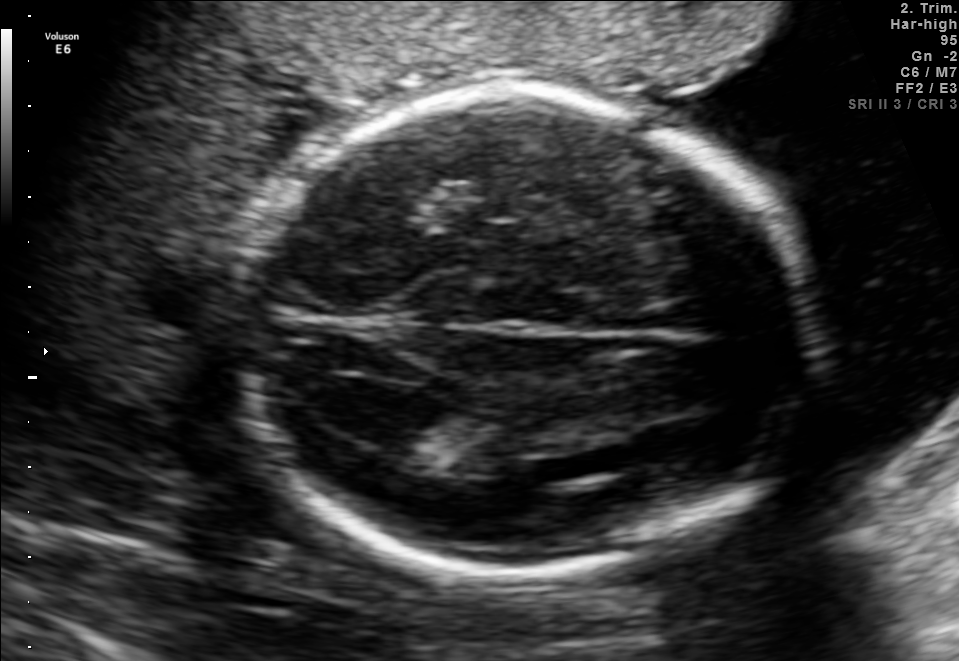
In this fetal brain, trans-ventricular plane, give the bounding box of the lateral ventricle.

[320,359,448,462]